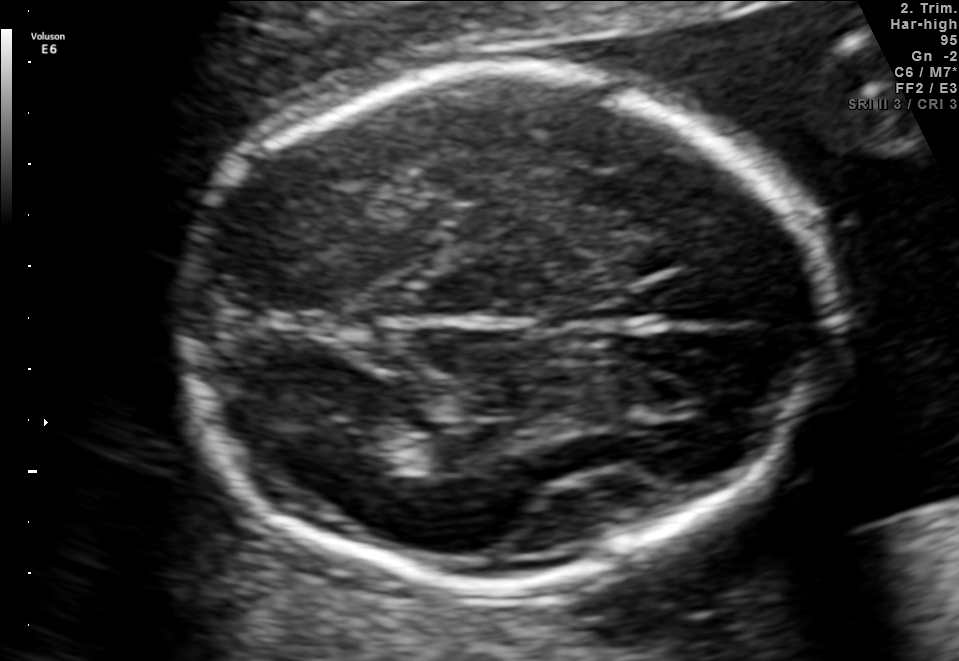
Fetal brain, trans-thalamic plane. Locate the fetal head and, if visible, the cavum septum pellucidum (CSP) and lateral ventricle (LV). Give bounding boxes as [x1,y1,x2,y2].

Head: [177,71,828,582]
Lateral ventricle: [328,423,441,473]